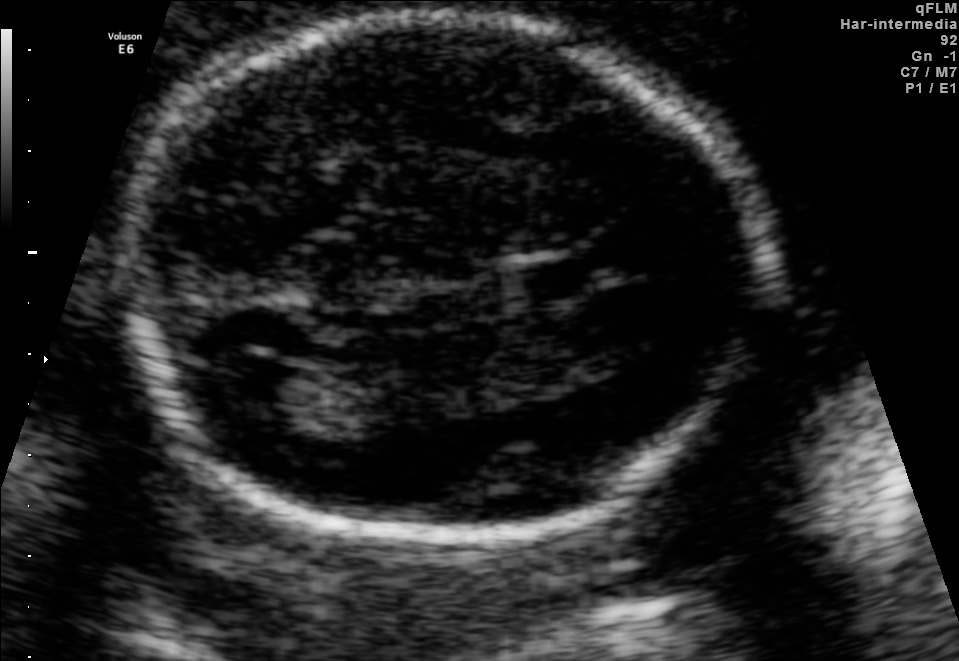
Fetal brain, trans-ventricular plane. Where is the fetal head?

Head bounding box: [101,6,796,561]